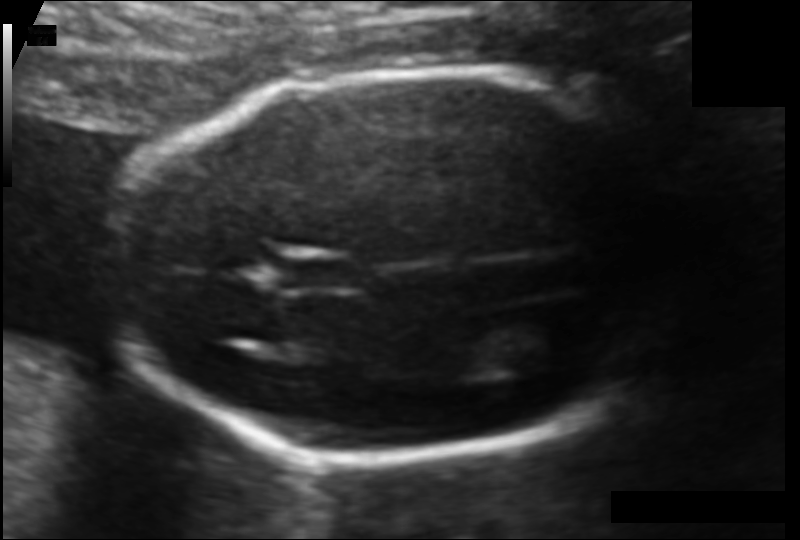
In this fetal head ultrasound, give the bounding box of the lateral ventricle. Image width: 82.3 mm.

[490,312,584,376]